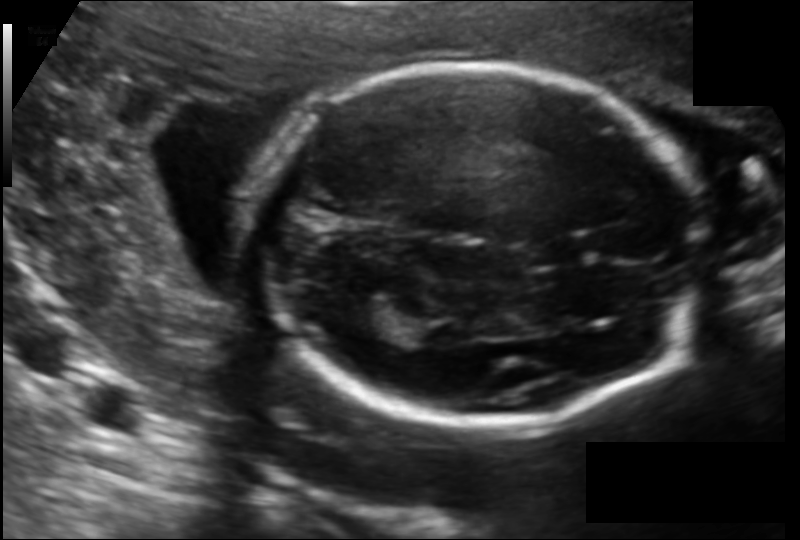
Fetal head ultrasound. Image width: 103.2 mm. Where is the cavum septum pellucidum?

CSP bounding box: [526,235,586,271]